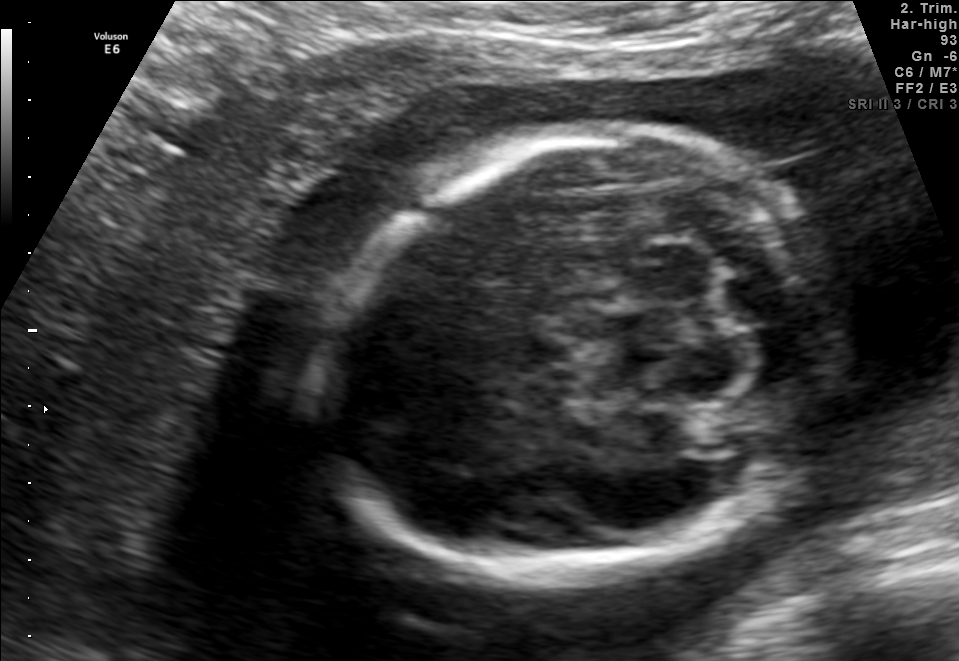
In this fetal brain, trans-cerebellum plane, give bounding boxes for the head outline, cavum septum pellucidum (CSP), and lateral ventricle (LV), where visible.

Head: [323,127,826,582]